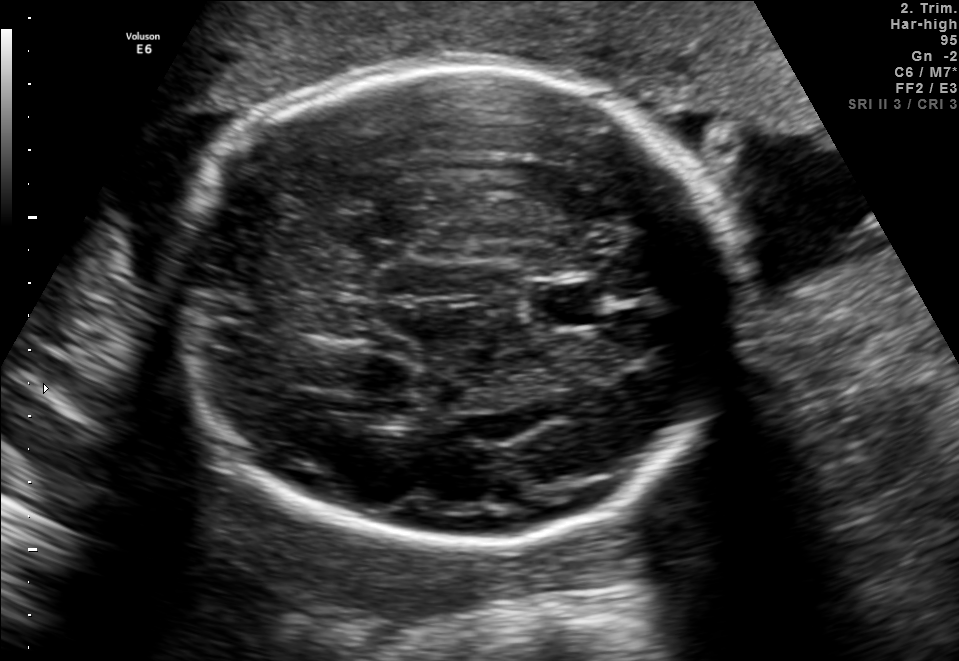
Identify the standard plane in this ultrasound image: fetal abdomen, fetal brain, fetal femur, fetal thorax, maternal cervix, or other. If it's fetal brain and one of the three standard brain planes (trans-thalamic, trans-cerebellum, trans-ventricular), name which.

Fetal brain (trans-thalamic plane)